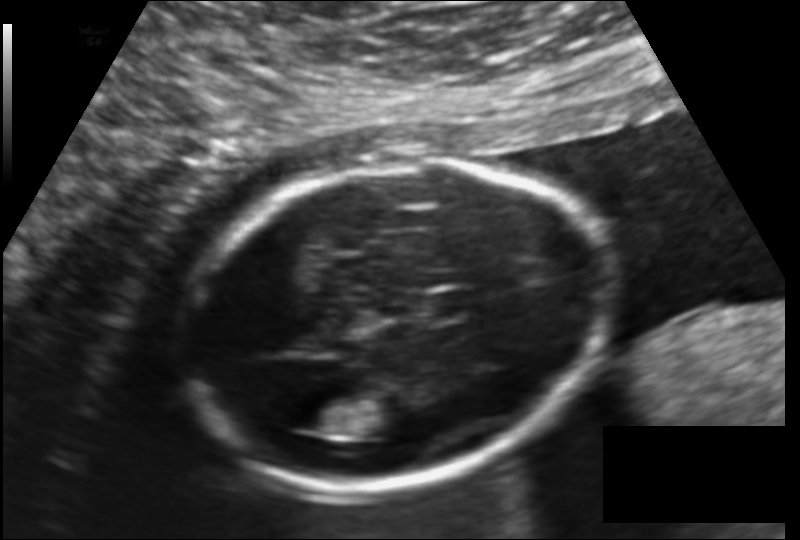
Fetal head ultrasound. Image width: 112.0 mm. Locate the fetal head and, if visible, the cavum septum pellucidum (CSP) and lateral ventricle (LV). Give bounding boxes as [x1,y1,x2,y2].

Head: [187,158,613,484]
CSP: [424,286,478,321]
Lateral ventricle: [283,399,339,435]